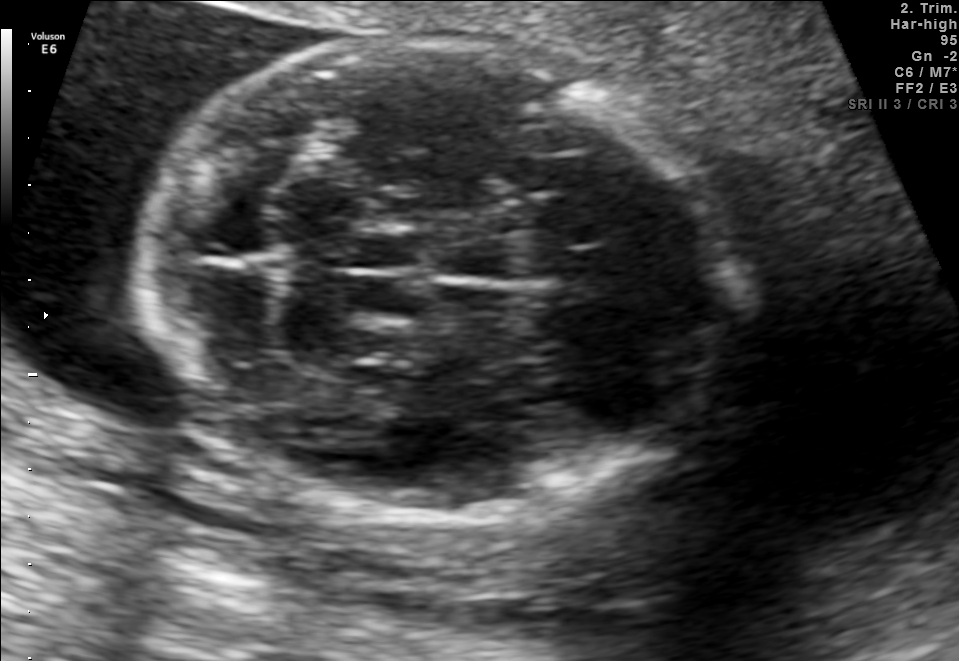
Fetal brain, trans-cerebellum plane. Locate the fetal head.

Head: [143,38,726,525]